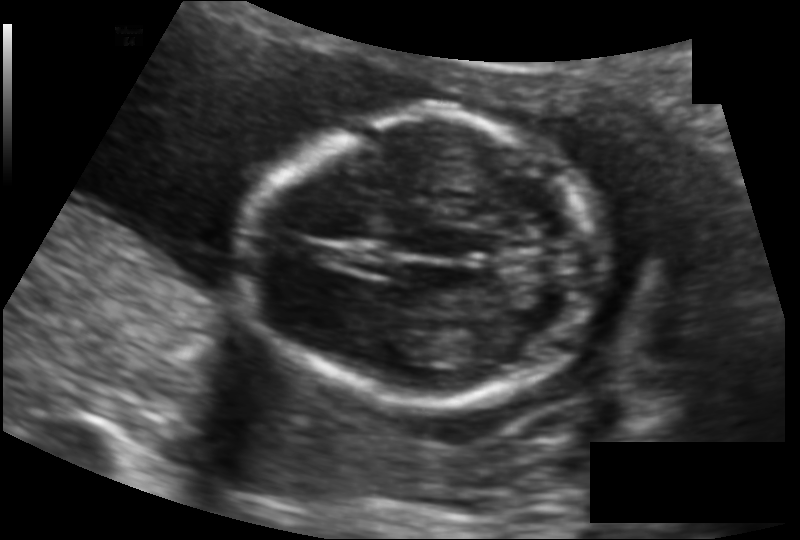
Fetal head ultrasound. Image width: 97.8 mm. Give [x1,y1,x2,y2] bounding boxes for each visible structure among: fetal head, CSP, LV.

Head: [243,114,601,401]